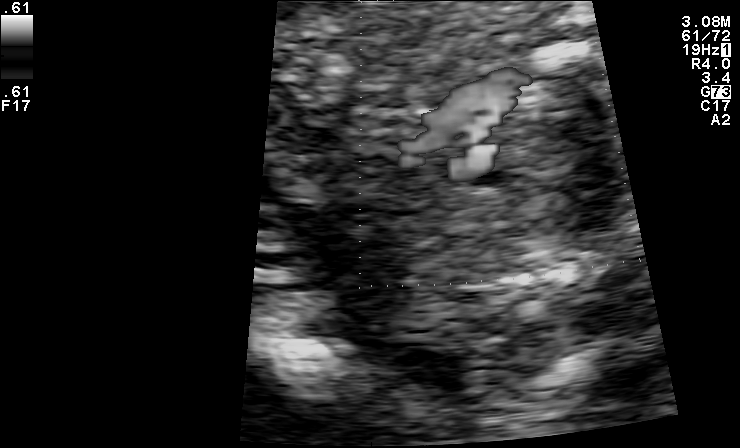
This is a 2D ultrasound frame. Does it show fetal abdomen, fetal brain, fetal femur, fetal thorax, maternal cervix, or other? If it's fetal brain and one of the three standard brain planes (trans-thalamic, trans-cerebellum, trans-ventricular), name which.

Other